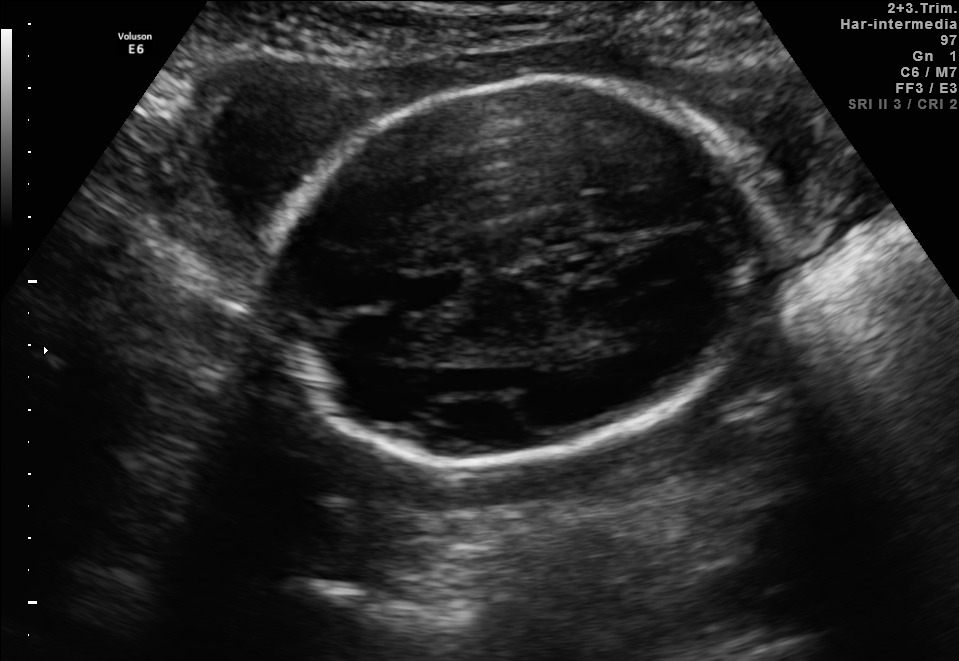
Fetal brain, trans-thalamic plane. Locate the fetal head and, if visible, the cavum septum pellucidum (CSP) and lateral ventricle (LV). Give bounding boxes as [x1,y1,x2,y2].

Head: [264,80,763,469]
CSP: [396,271,459,305]